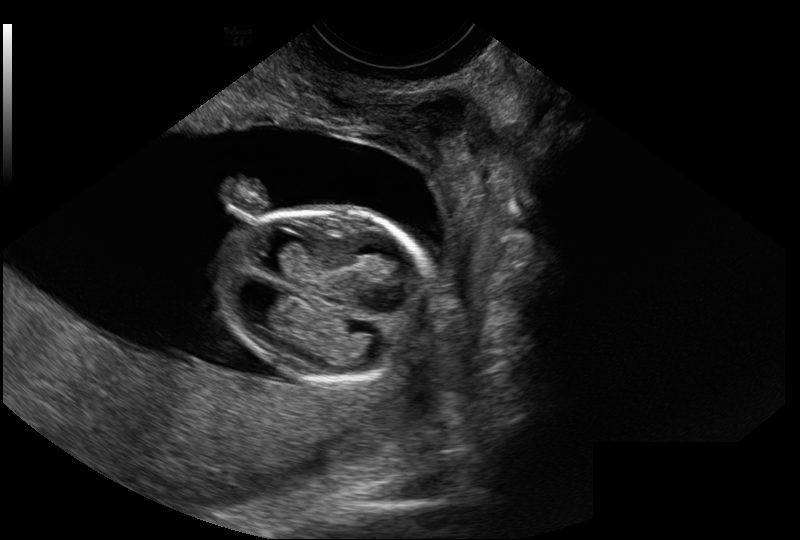
Fetal head ultrasound. Image width: 91.6 mm. Give [x1,y1,x2,y2] bounding boxes for each visible structure among: fetal head, CSP, LV.

Head: [216,210,435,382]